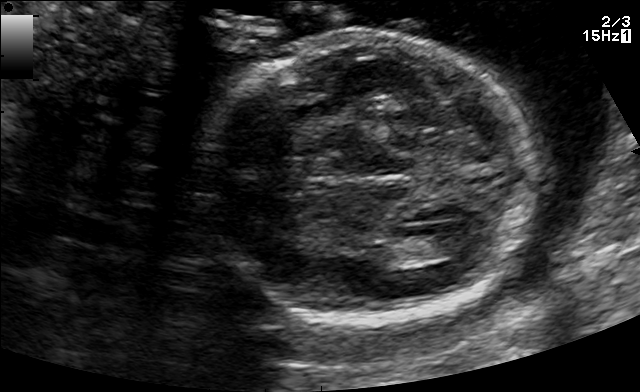
Fetal brain, trans-ventricular plane. Locate the lateral ventricle.

Lateral ventricle: [426,231,478,260]